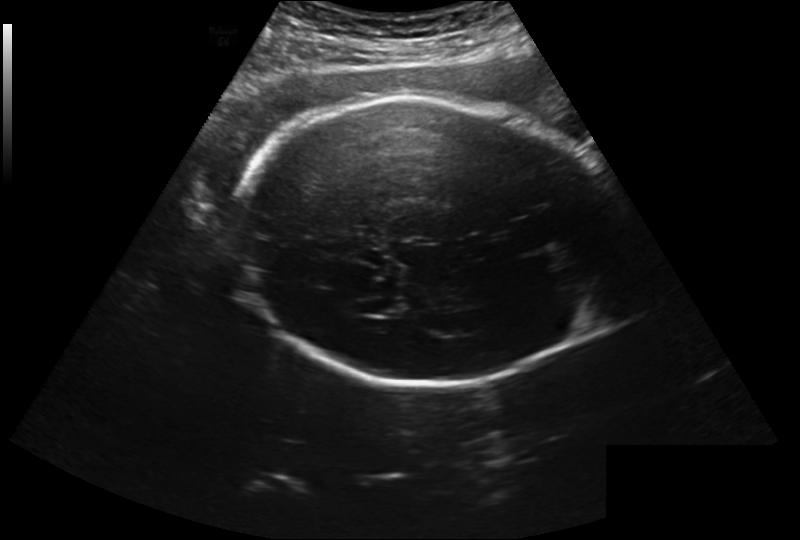
From this fetal ultrasound, estimate the head circumference (image width 208.3 mm).

Head circumference: 282.4 mm.